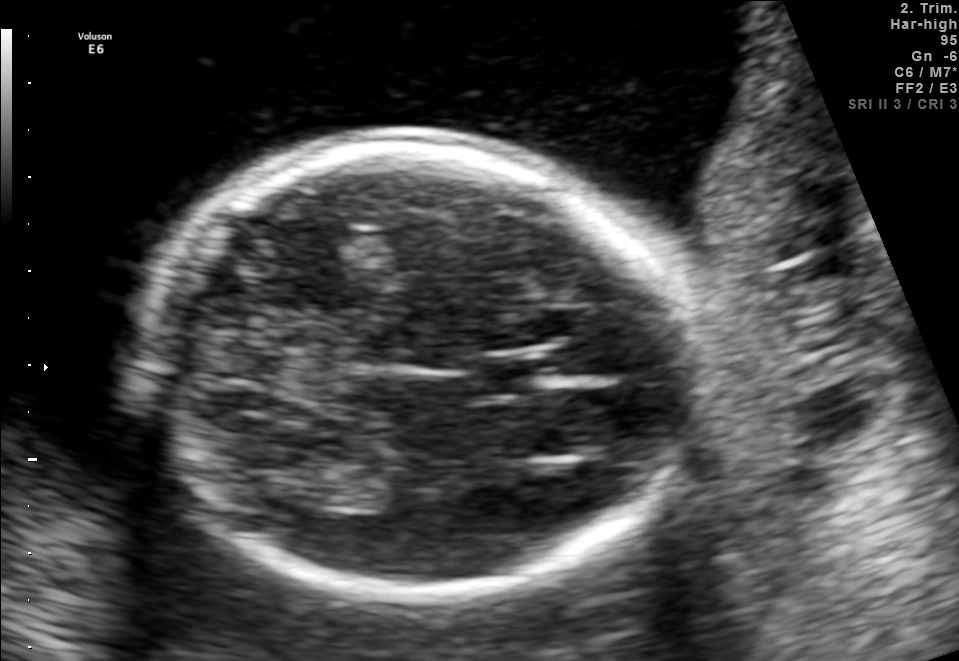
In this fetal brain, trans-thalamic plane, give the bounding box of the cavum septum pellucidum.

[475,358,545,398]